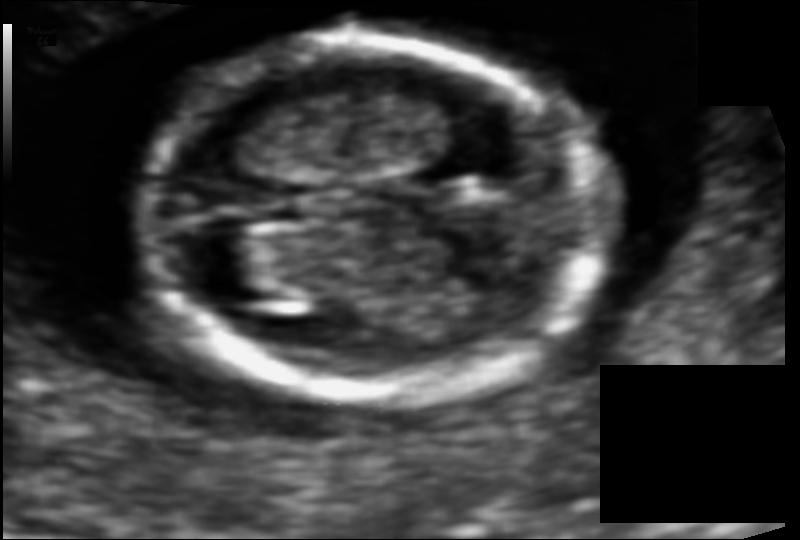
Fetal head ultrasound. Image width: 59.6 mm. Locate the fetal head and, if visible, the cavum septum pellucidum (CSP) and lateral ventricle (LV). Give bounding boxes as [x1,y1,x2,y2].

Head: [139,43,604,397]